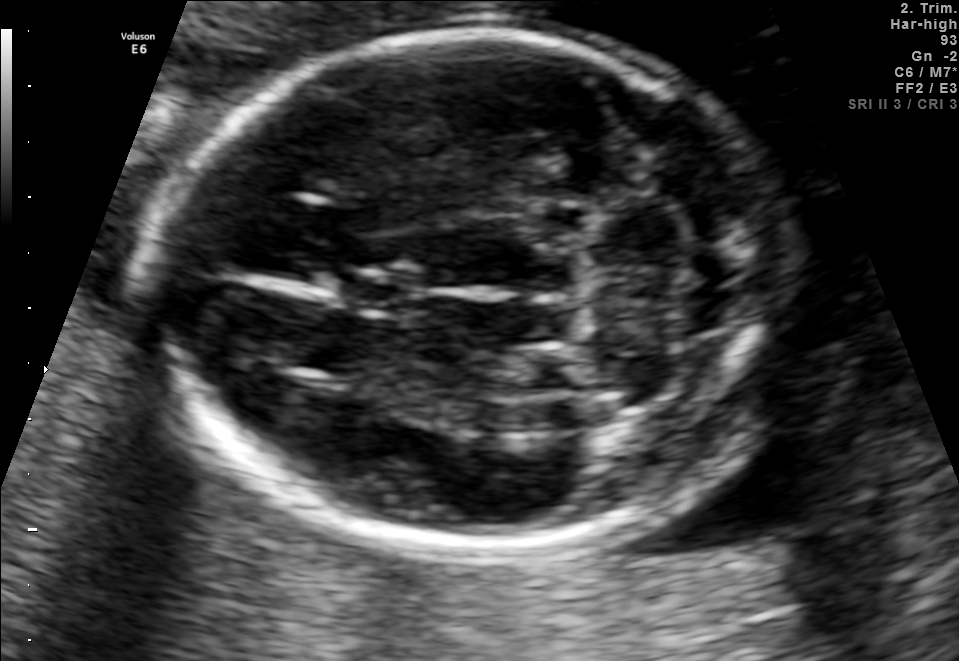
Fetal brain, trans-cerebellum plane. Give [x1,y1,x2,y2] bounding boxes for each visible structure among: fetal head, CSP, LV.

Head: [154,29,805,552]
CSP: [337,267,423,317]